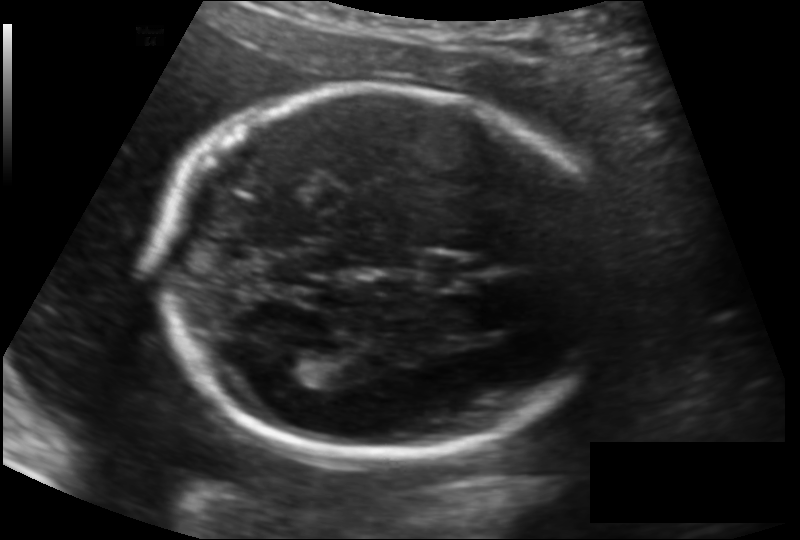
Fetal head ultrasound. Image width: 107.5 mm. Where is the cavum septum pellucidum?

CSP bounding box: [412,251,474,292]